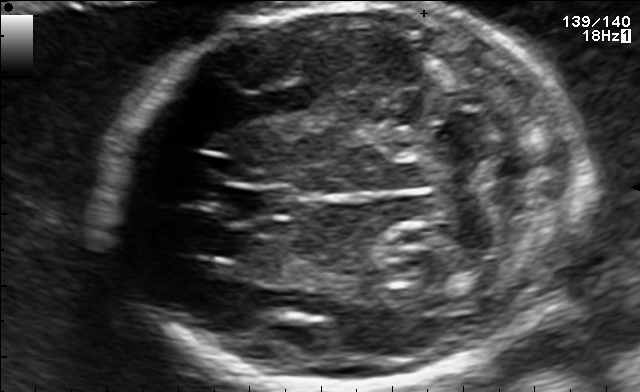
Fetal brain, trans-cerebellum plane. Locate the cavum septum pellucidum.

CSP: [230,185,294,219]